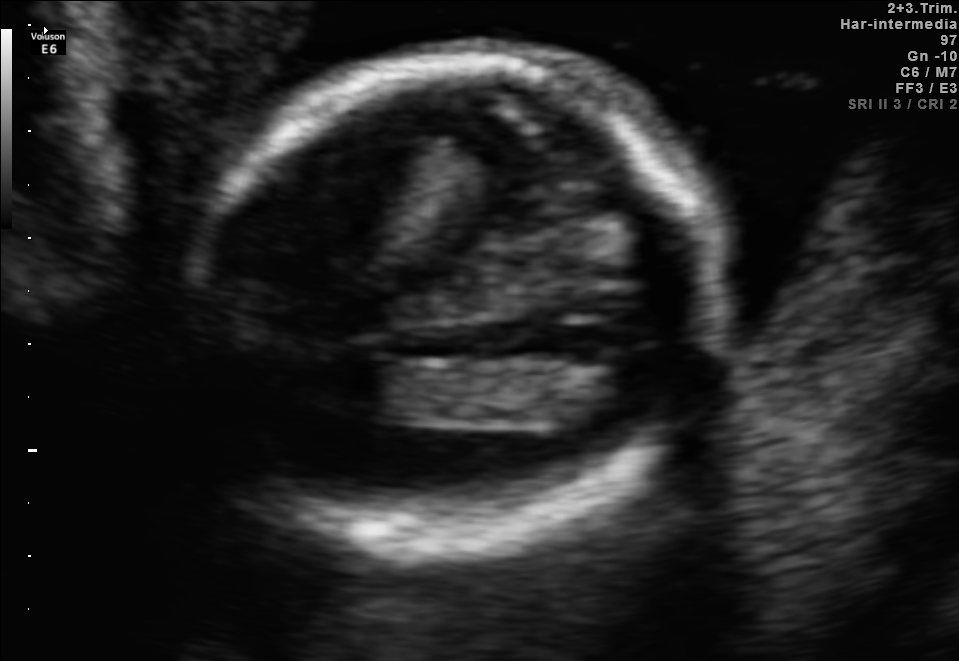
In this fetal brain, trans-thalamic plane, give bounding boxes for the head outline, cavum septum pellucidum (CSP), and lateral ventricle (LV), where visible.

Head: [181,57,720,538]